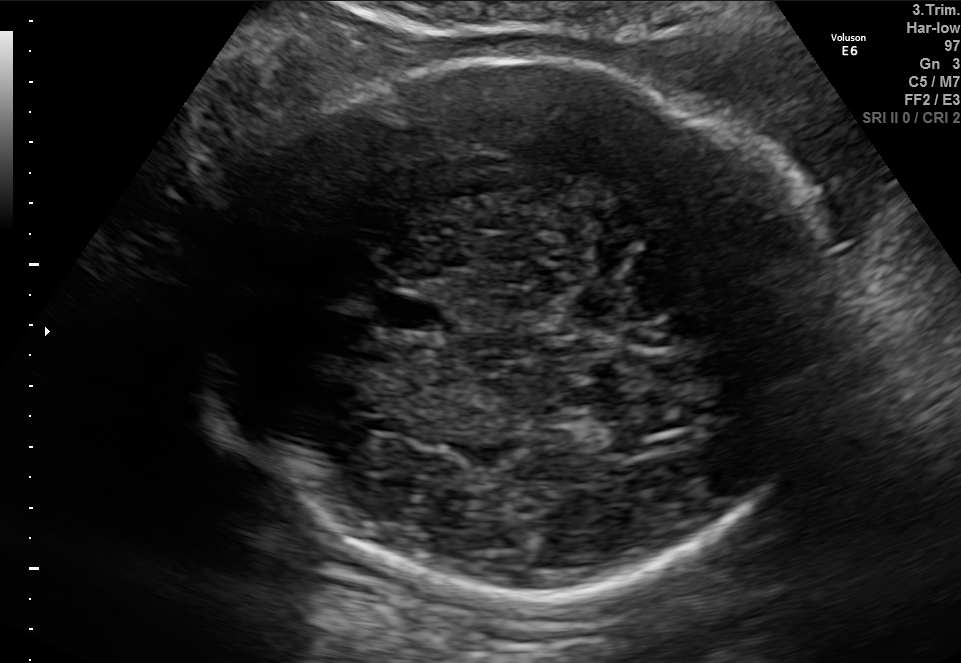
Which standard ultrasound plane is shown: fetal abdomen, fetal brain, fetal femur, fetal thorax, maternal cervix, or other? If it's fetal brain and one of the three standard brain planes (trans-thalamic, trans-cerebellum, trans-ventricular), name which.

Fetal brain (trans-thalamic plane)